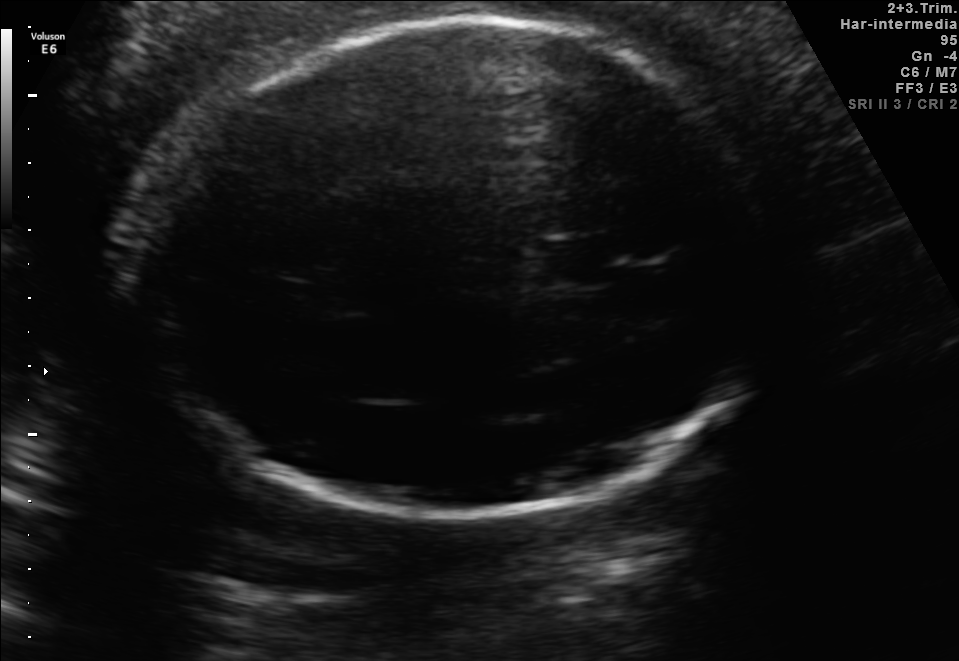
Fetal brain, trans-thalamic plane. Where is the cavum septum pellucidum?

CSP bounding box: [536,237,608,285]